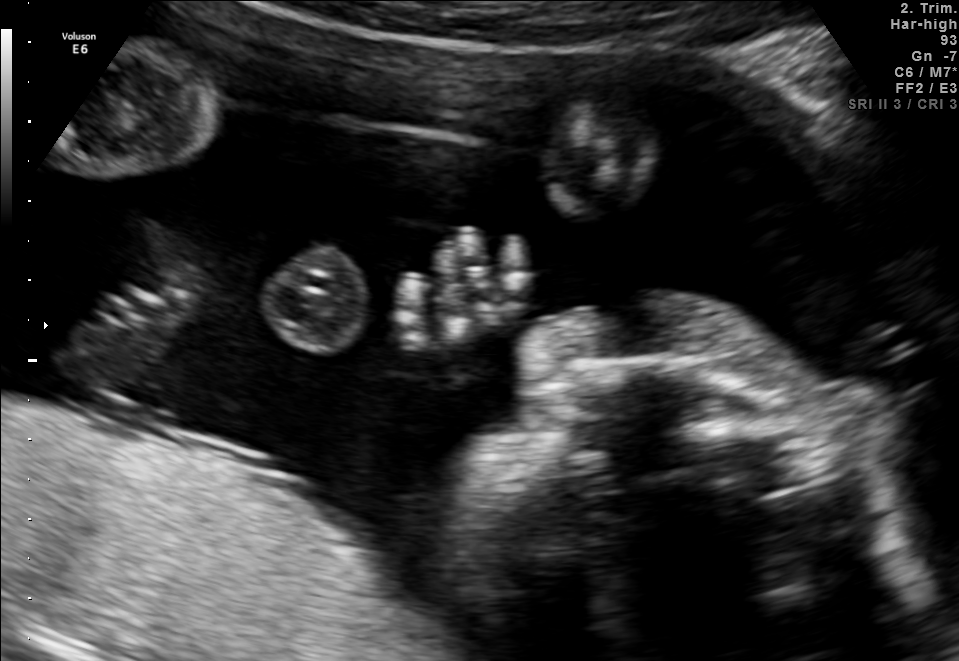
This is a 2D ultrasound frame. Does it show fetal abdomen, fetal brain, fetal femur, fetal thorax, maternal cervix, or other? If it's fetal brain and one of the three standard brain planes (trans-thalamic, trans-cerebellum, trans-ventricular), name which.

Other